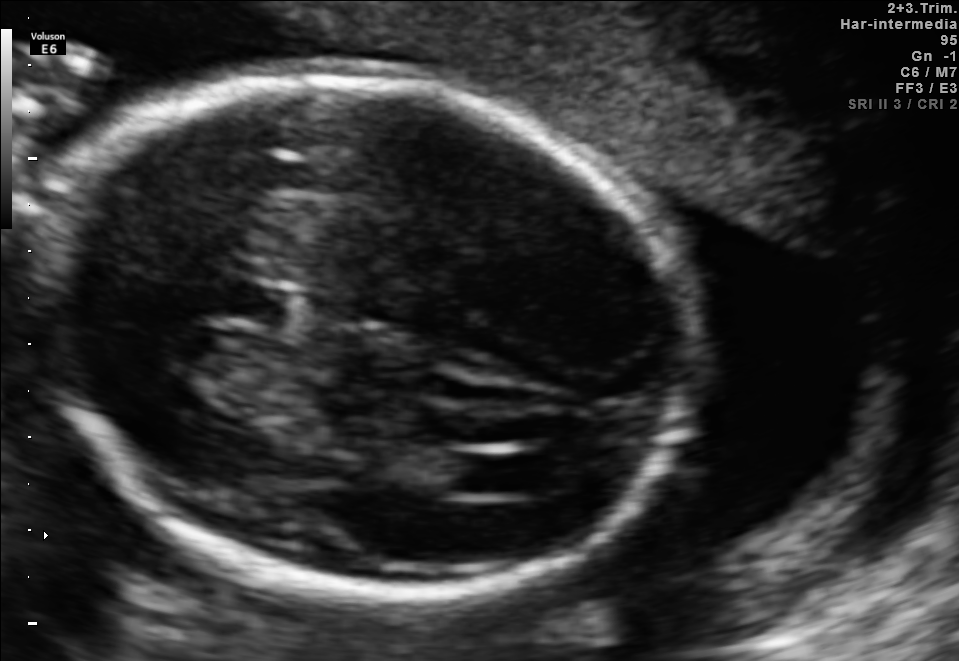
Classify this ultrasound image as one of these — fetal abdomen, fetal brain, fetal femur, fetal thorax, maternal cervix, or other. If it's fetal brain and one of the three standard brain planes (trans-thalamic, trans-cerebellum, trans-ventricular), name which.

Fetal brain (trans-ventricular plane)